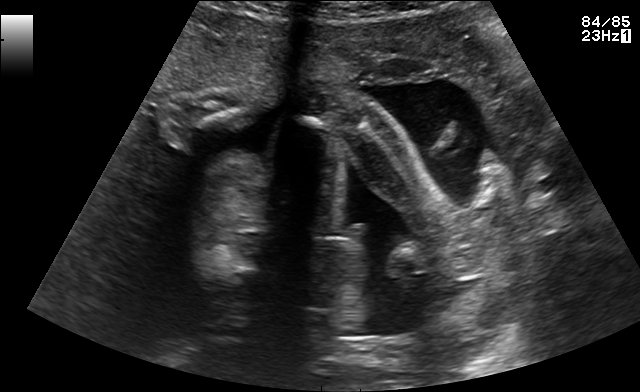
Which standard ultrasound plane is shown: fetal abdomen, fetal brain, fetal femur, fetal thorax, maternal cervix, or other? If it's fetal brain and one of the three standard brain planes (trans-thalamic, trans-cerebellum, trans-ventricular), name which.

Other